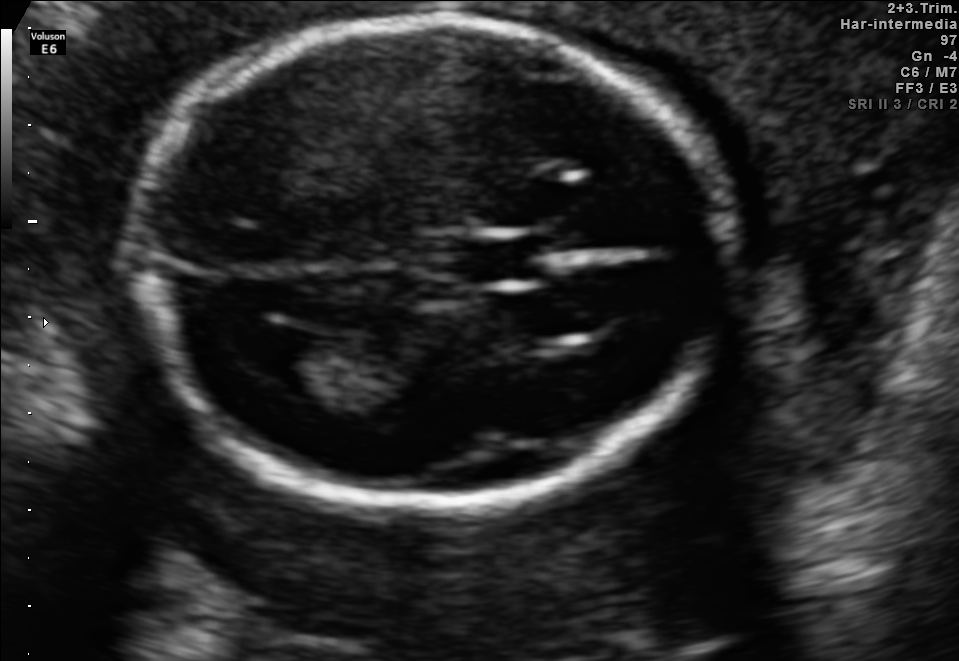
In this fetal brain, trans-ventricular plane, give bounding boxes for the head outline, cavum septum pellucidum (CSP), and lateral ventricle (LV), where visible.

Head: [120,13,741,512]
CSP: [442,239,561,282]
Lateral ventricle: [225,312,330,390]